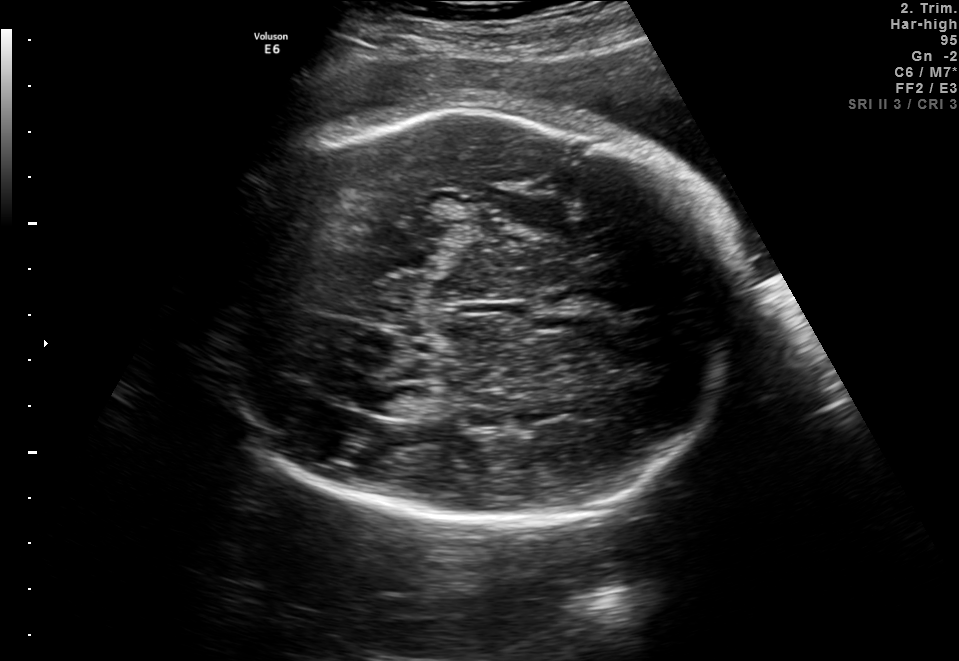
In this fetal brain, trans-thalamic plane, give the bounding box of the fetal head.

[201,111,744,532]